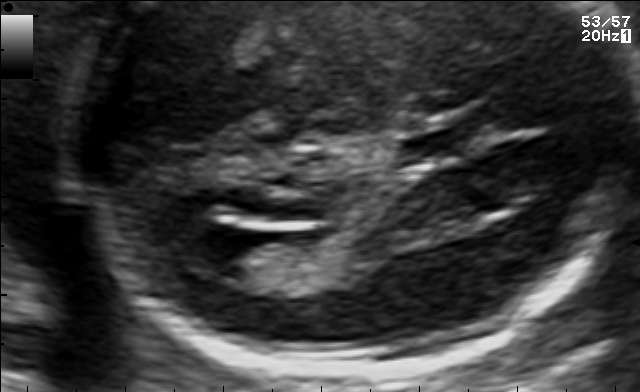
In this fetal brain, trans-ventricular plane, give bounding boxes for the cavum septum pellucidum (CSP) and lateral ventricle (LV), where visible.

CSP: [396,123,469,170]
Lateral ventricle: [167,212,260,281]